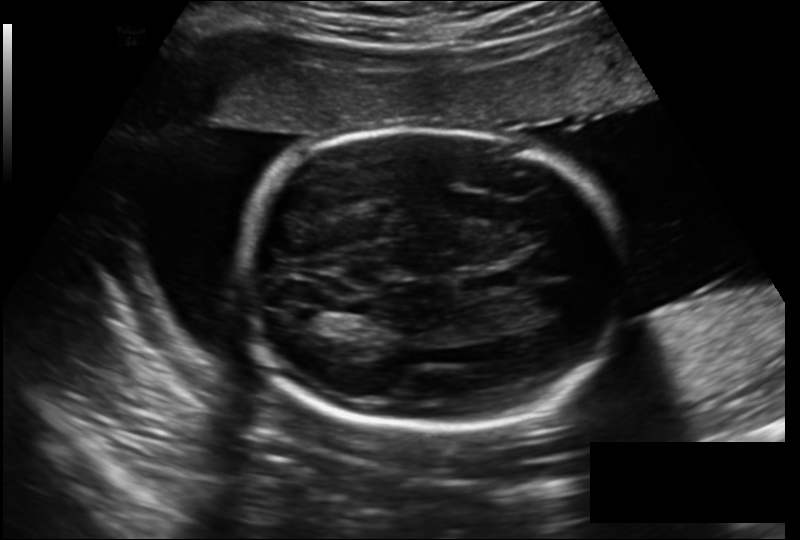
Fetal head ultrasound. Image width: 164.7 mm. Locate the cavum septum pellucidum.

CSP: [458,270,513,295]